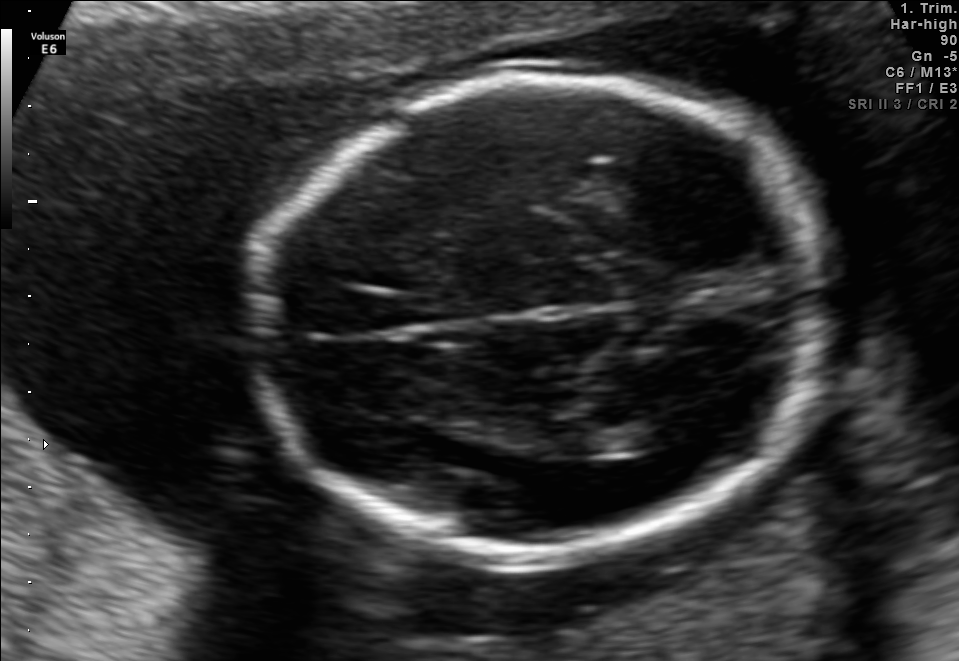
Fetal brain, trans-thalamic plane. Give [x1,y1,x2,y2] bounding boxes for each visible structure among: fetal head, CSP, LV.

Head: [258,80,825,561]
Lateral ventricle: [625,405,703,456]